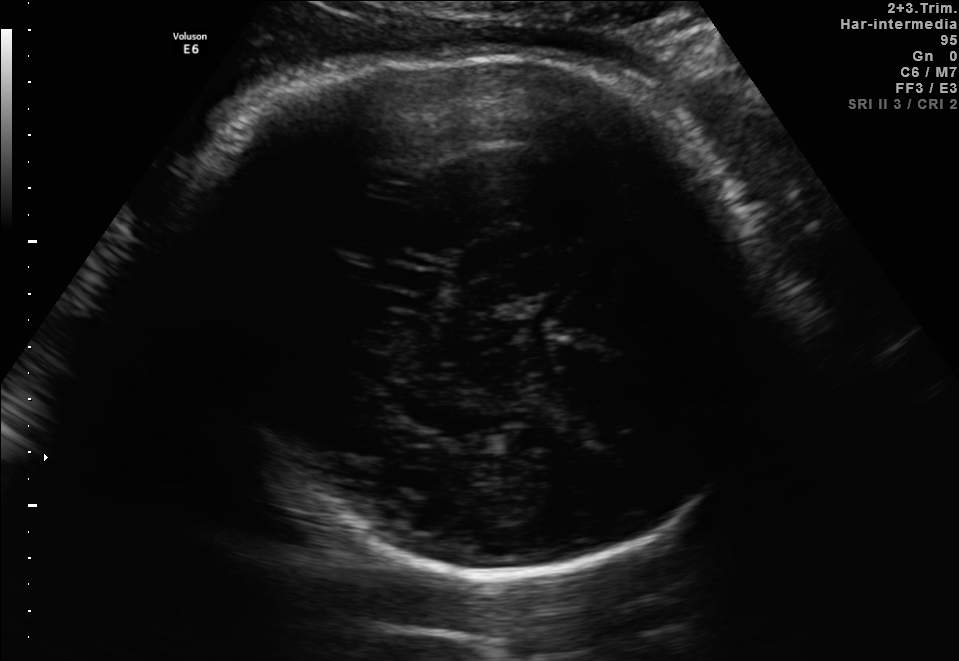
Fetal brain, trans-thalamic plane. Where is the fetal head?

Head bounding box: [220,55,767,592]